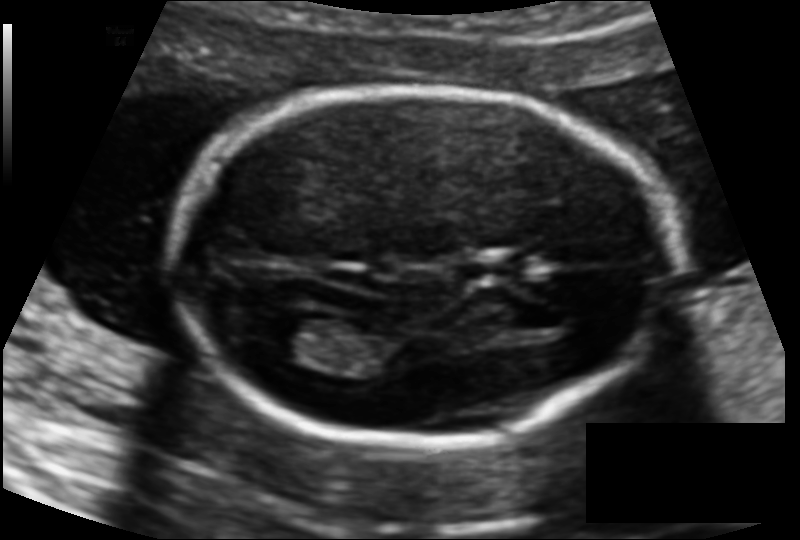
From this fetal ultrasound, estimate the head circumference (image width 91.5 mm).

Head circumference: 158.8 mm.